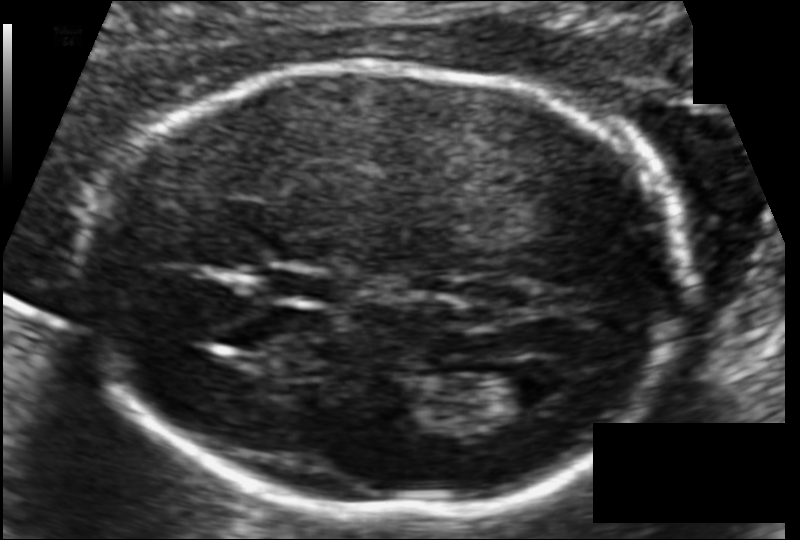
Fetal head ultrasound. Image width: 81.8 mm. Where is the fetal head?

Head bounding box: [85,66,683,510]